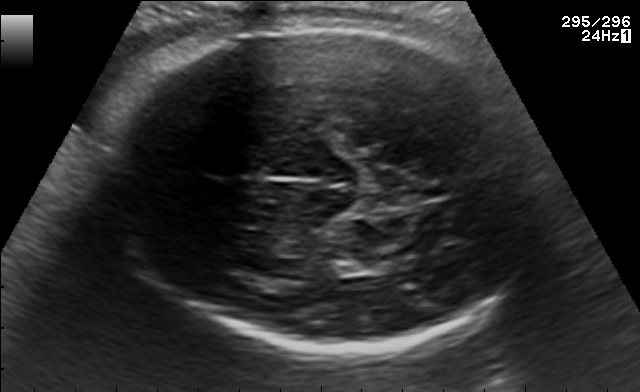
Fetal brain, trans-thalamic plane. Where is the fetal head?

Head bounding box: [111,23,542,355]